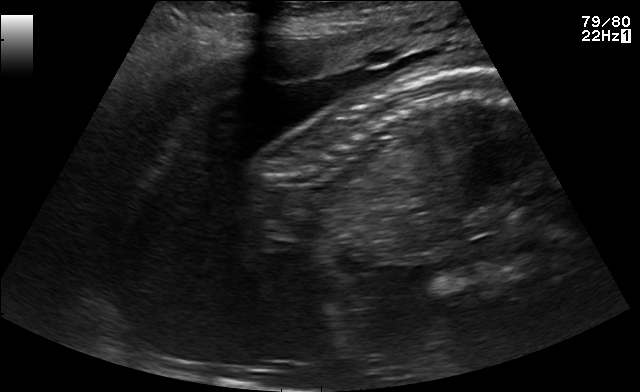
Which standard ultrasound plane is shown: fetal abdomen, fetal brain, fetal femur, fetal thorax, maternal cervix, or other? If it's fetal brain and one of the three standard brain planes (trans-thalamic, trans-cerebellum, trans-ventricular), name which.

Other